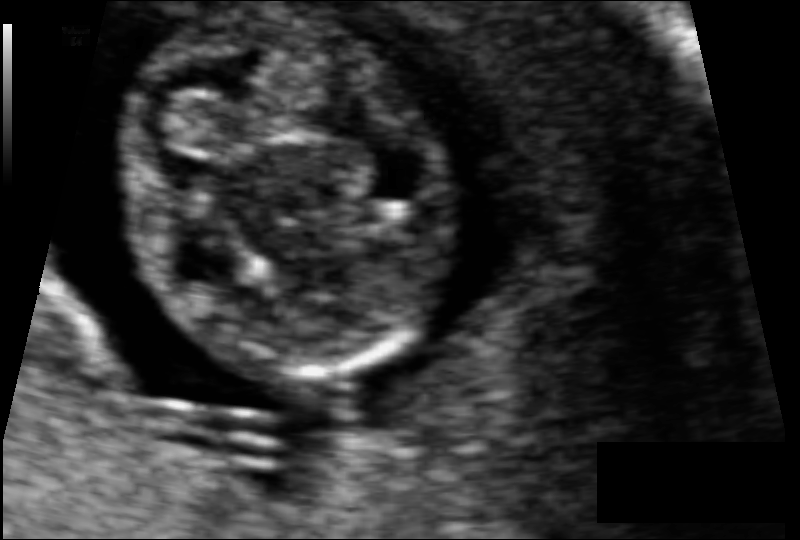
In this fetal head ultrasound, give the bounding box of the fetal head. Image width: 49.6 mm.

[118,5,450,382]